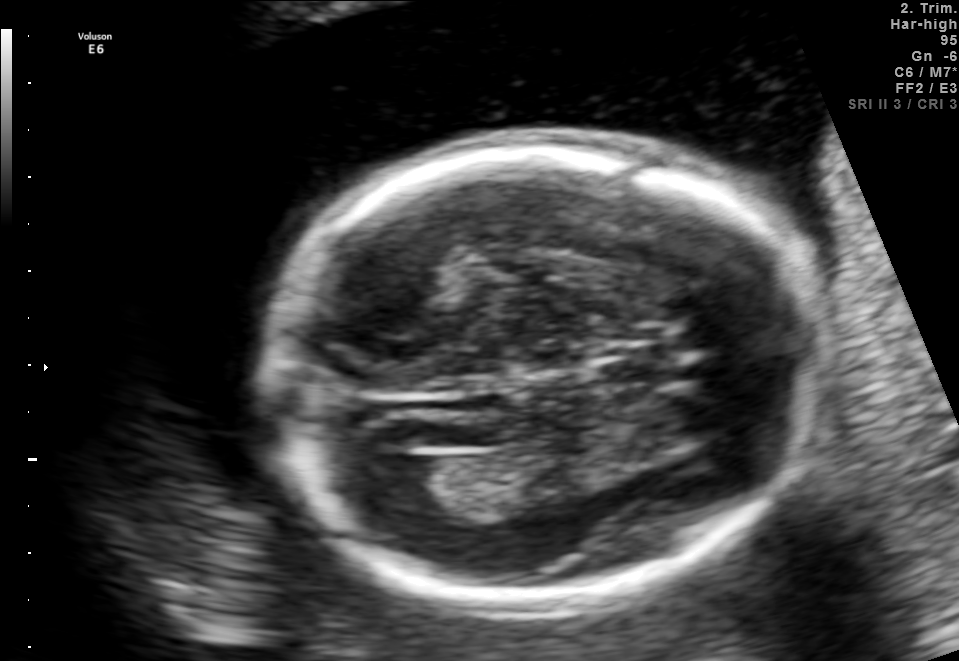
Fetal brain, trans-ventricular plane. Where is the lateral ventricle?

Lateral ventricle bounding box: [376,456,452,512]